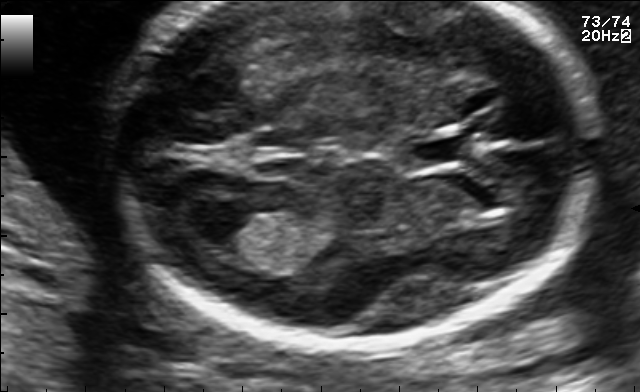
Which standard ultrasound plane is shown: fetal abdomen, fetal brain, fetal femur, fetal thorax, maternal cervix, or other? If it's fetal brain and one of the three standard brain planes (trans-thalamic, trans-cerebellum, trans-ventricular), name which.

Fetal brain (trans-ventricular plane)